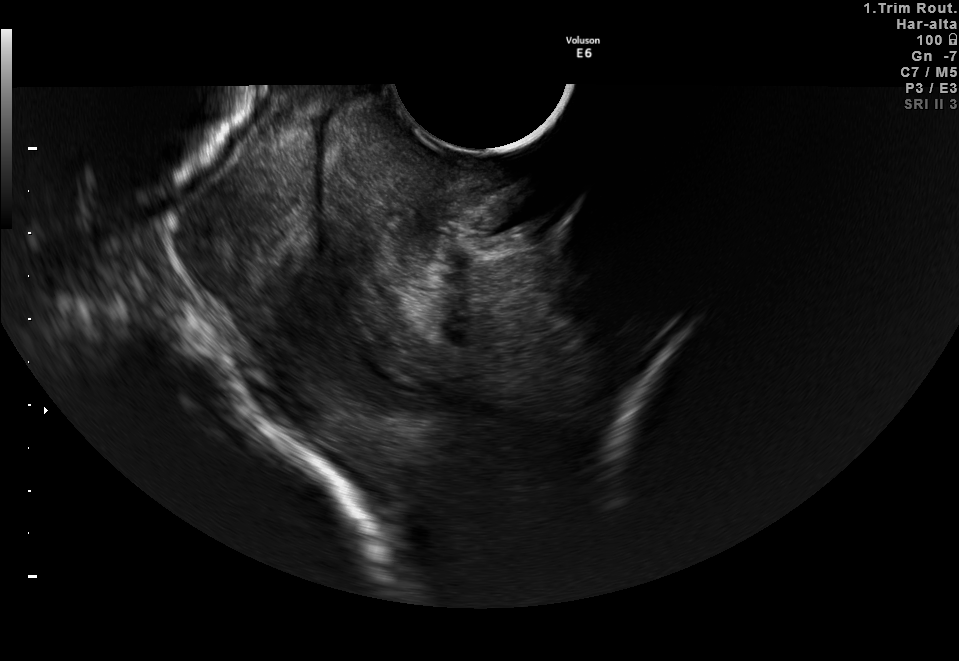
This is a 2D ultrasound frame. Does it show fetal abdomen, fetal brain, fetal femur, fetal thorax, maternal cervix, or other? If it's fetal brain and one of the three standard brain planes (trans-thalamic, trans-cerebellum, trans-ventricular), name which.

Maternal cervix